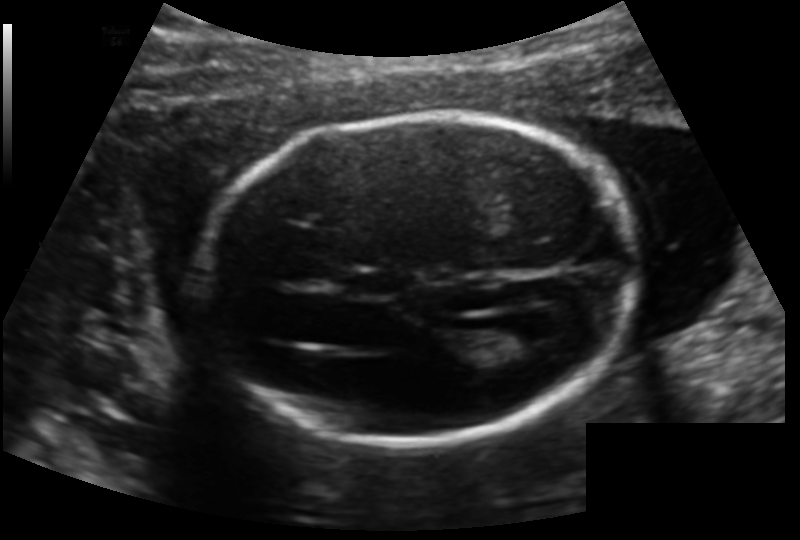
Estimate the fetal head circumference from this 2D ultrasound. Image width: 112.1 mm.

Head circumference: 173.1 mm.